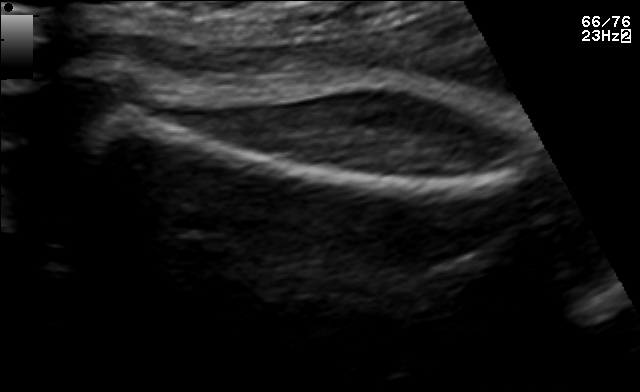
Identify the standard plane in this ultrasound image: fetal abdomen, fetal brain, fetal femur, fetal thorax, maternal cervix, or other. If it's fetal brain and one of the three standard brain planes (trans-thalamic, trans-cerebellum, trans-ventricular), name which.

Fetal femur